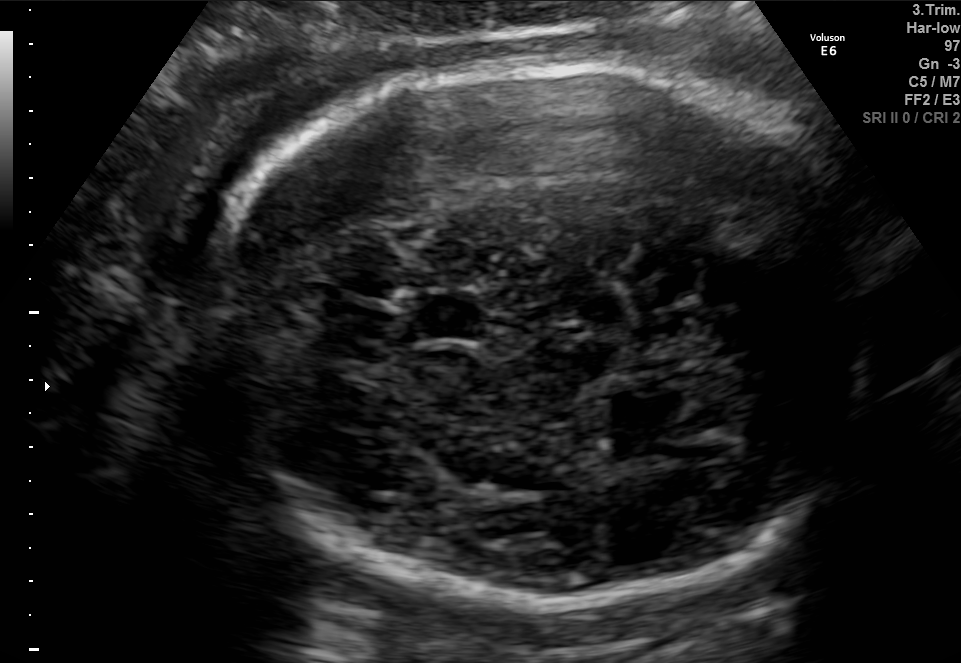
Fetal brain, trans-thalamic plane. Give [x1,y1,x2,y2] bounding boxes for each visible structure among: fetal head, CSP, LV.

Head: [191,61,894,594]
CSP: [412,293,489,343]